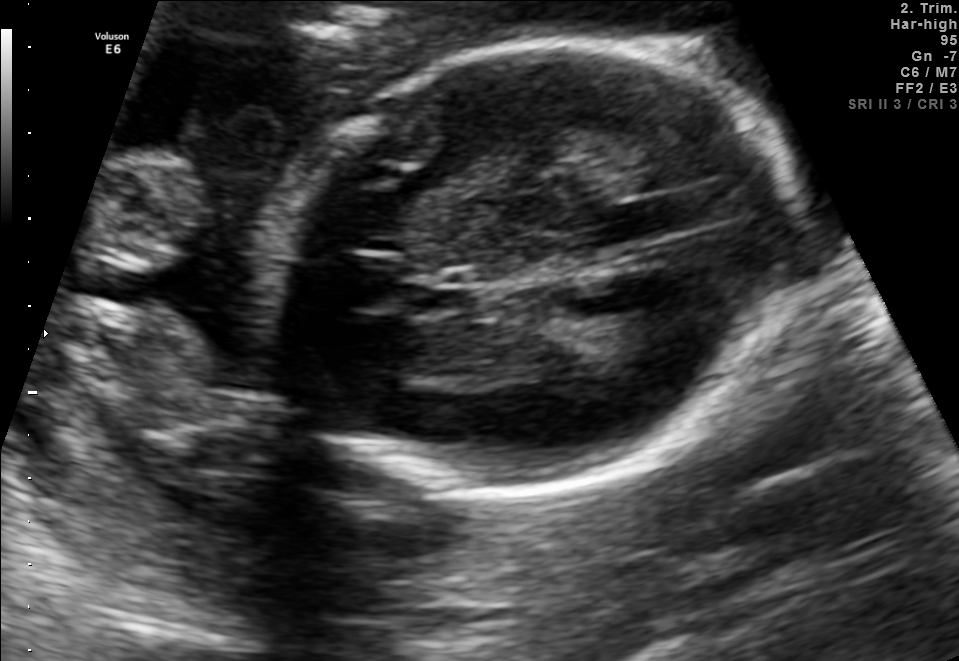
Fetal brain, trans-thalamic plane. Locate the fetal head and, if visible, the cavum septum pellucidum (CSP) and lateral ventricle (LV). Give bounding boxes as [x1,y1,x2,y2].

Head: [266,41,801,498]
CSP: [403,273,472,317]